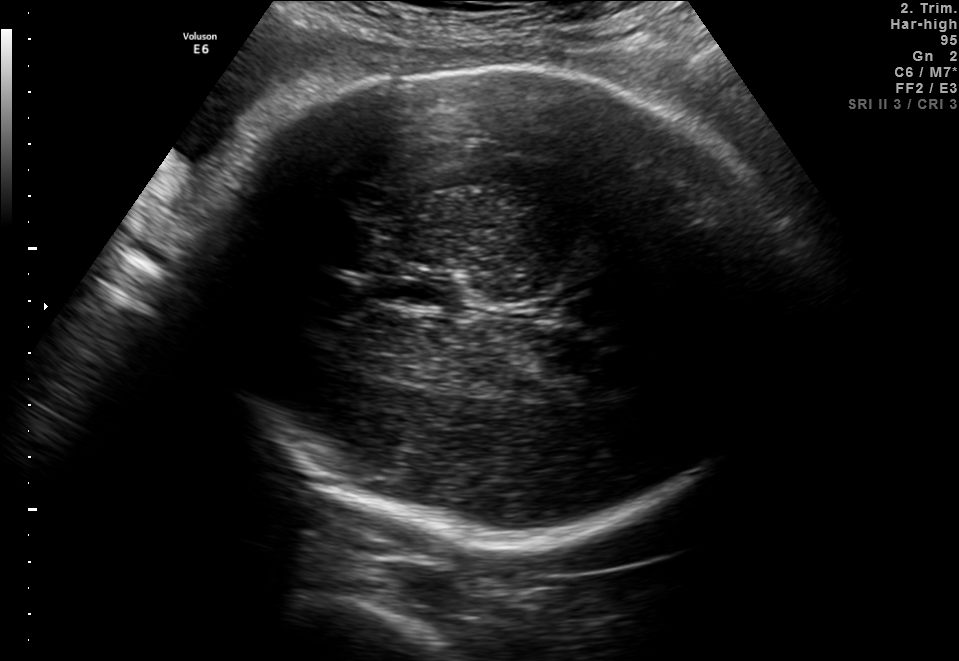
Fetal brain, trans-thalamic plane. Locate the fetal head.

Head: [198,67,781,542]